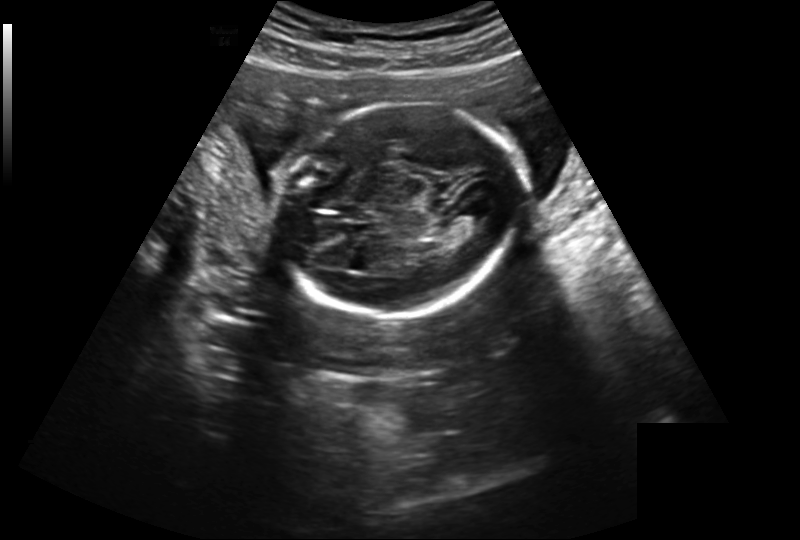
In this fetal head ultrasound, give the bounding box of the fetal head. Image width: 191.4 mm.

[280,100,521,319]